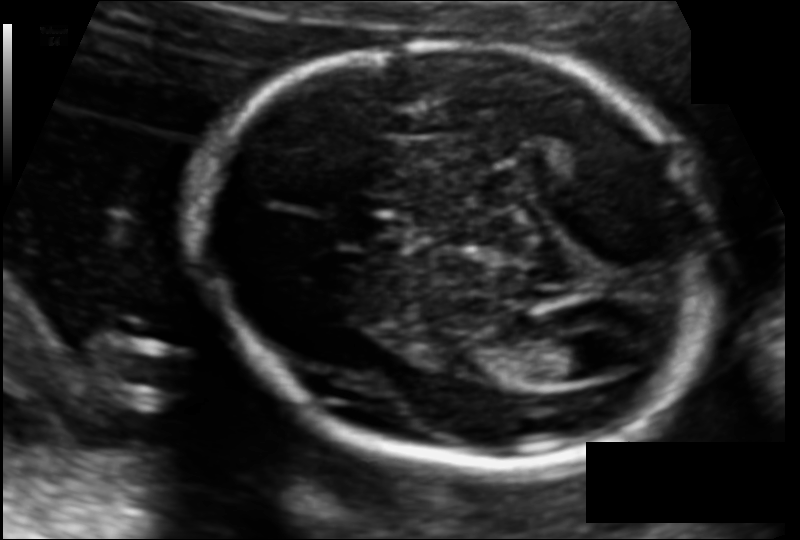
In this fetal head ultrasound, give the bounding box of the fetal head. Image width: 87.7 mm.

[194,42,717,458]